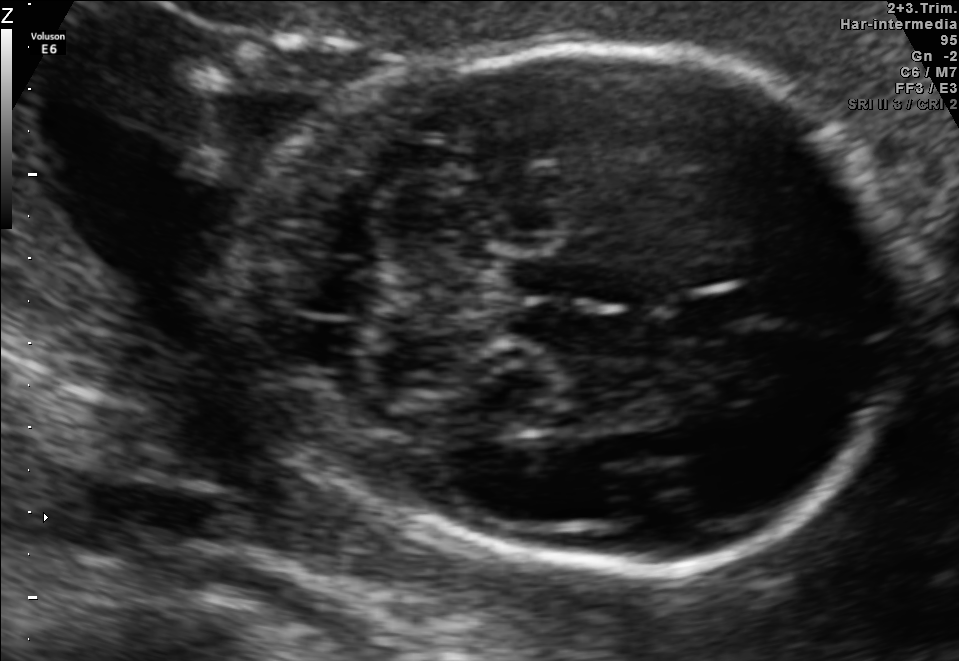
In this fetal brain, trans-cerebellum plane, give bounding boxes for the head outline, cavum septum pellucidum (CSP), and lateral ventricle (LV), where visible.

Head: [234,46,913,569]
CSP: [667,279,763,342]